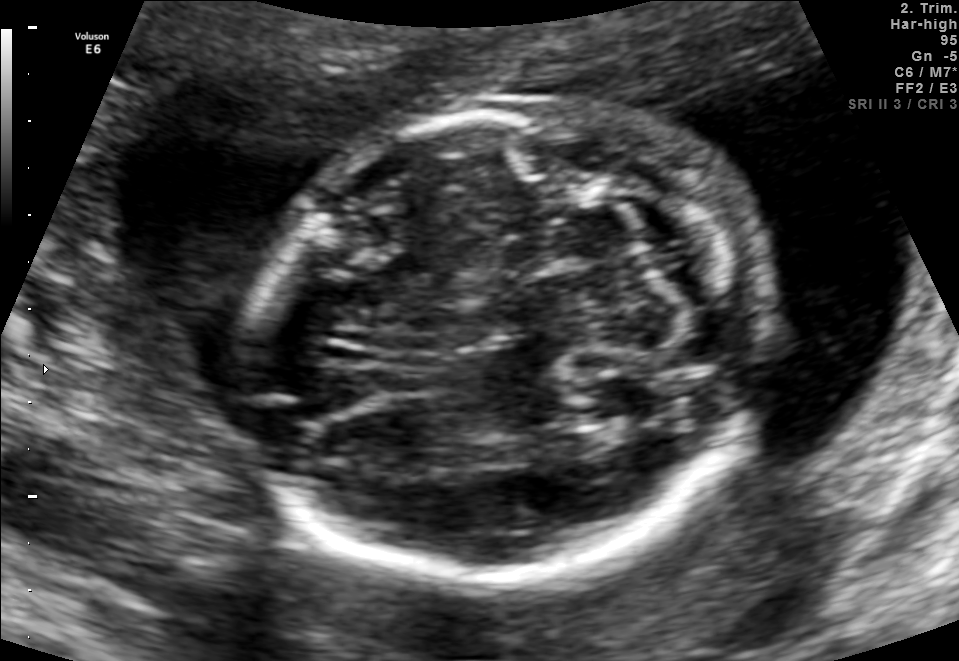
Fetal brain, trans-cerebellum plane. Locate the fetal head.

Head: [262,96,765,587]